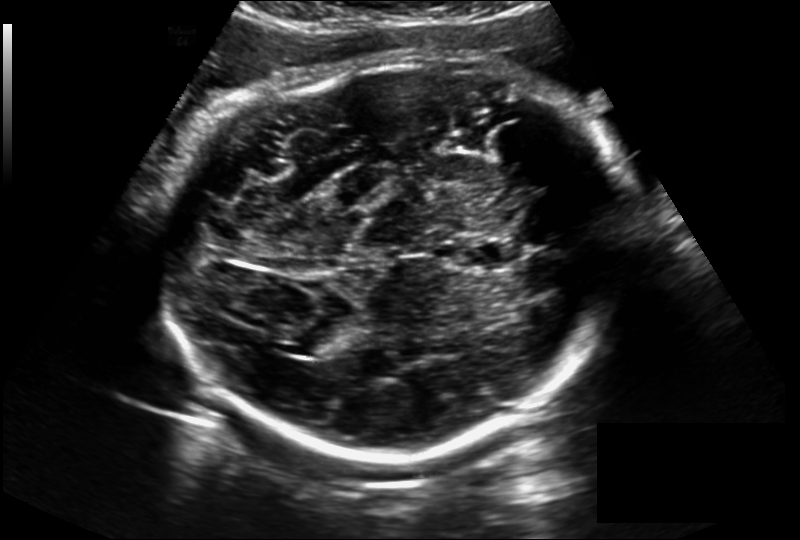
What is the fetal head circumference? Image width is 182.1 mm.

315.8 mm